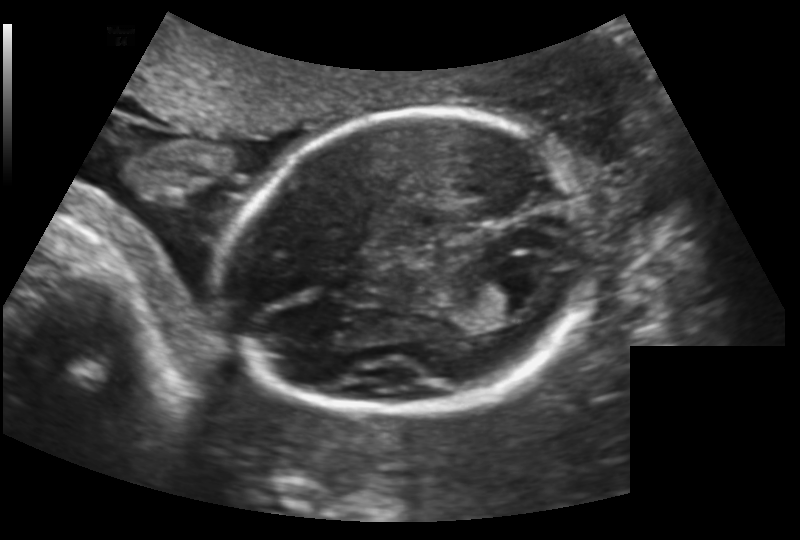
In this fetal head ultrasound, give the bounding box of the lateral ventricle. Image width: 127.5 mm.

[485,261,561,322]